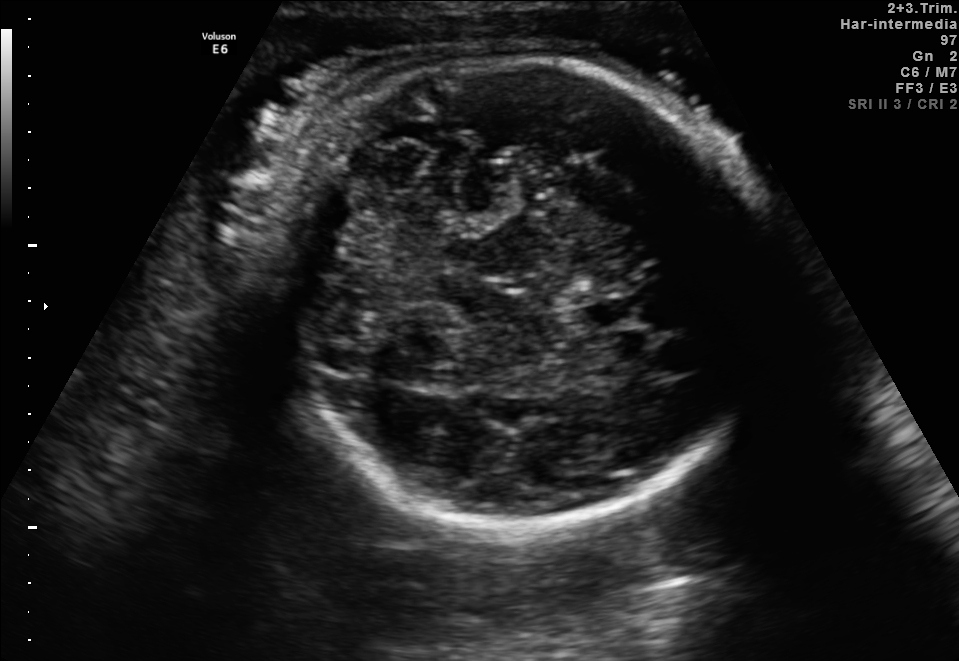
In this fetal brain, trans-cerebellum plane, give bounding boxes for the head outline, cavum septum pellucidum (CSP), and lateral ventricle (LV), where visible.

Head: [247,59,776,526]
CSP: [576,291,640,331]